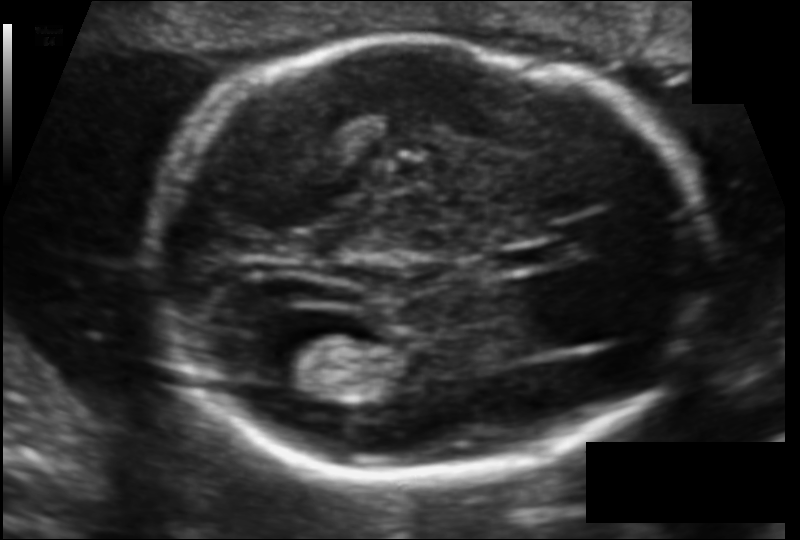
Fetal head ultrasound. Image width: 84.9 mm. Locate the cavum septum pellucidum.

CSP: [496,233,569,277]